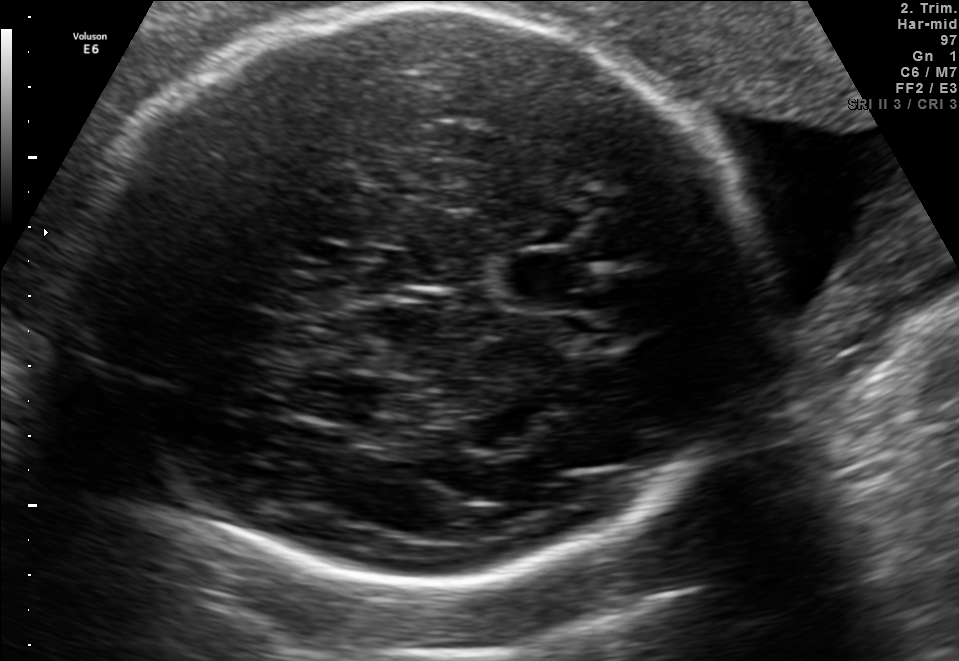
Fetal brain, trans-thalamic plane. Where is the fetal head?

Head bounding box: [63,9,752,588]